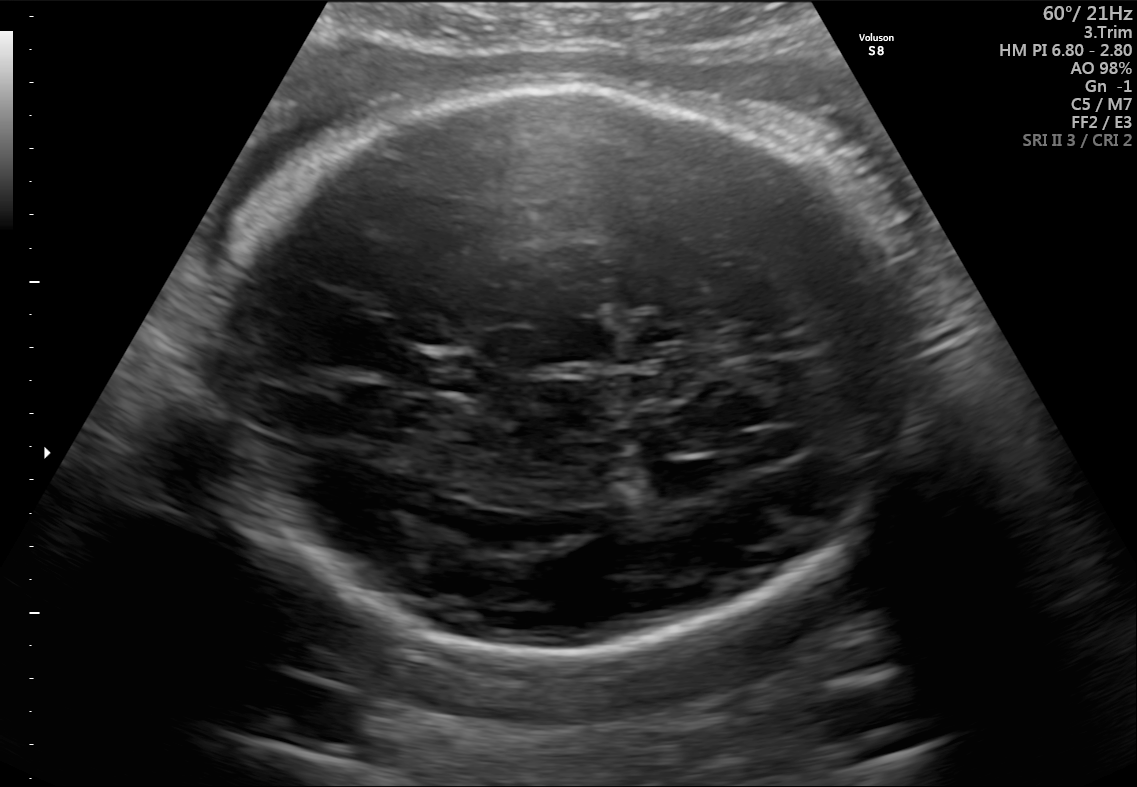
Fetal brain, trans-thalamic plane. Locate the fetal head and, if visible, the cavum septum pellucidum (CSP) and lateral ventricle (LV). Give bounding boxes as [x1,y1,x2,y2].

Head: [206,90,909,654]
CSP: [415,353,483,393]
Lateral ventricle: [644,458,720,502]